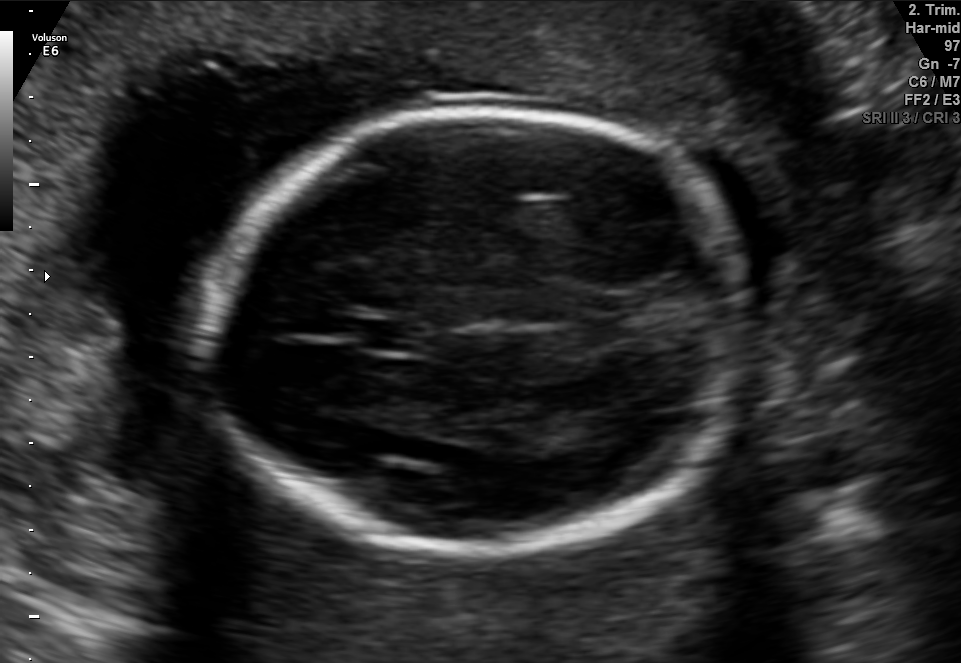
Fetal brain, trans-thalamic plane. Where is the cavum septum pellucidum?

CSP bounding box: [358,317,425,352]